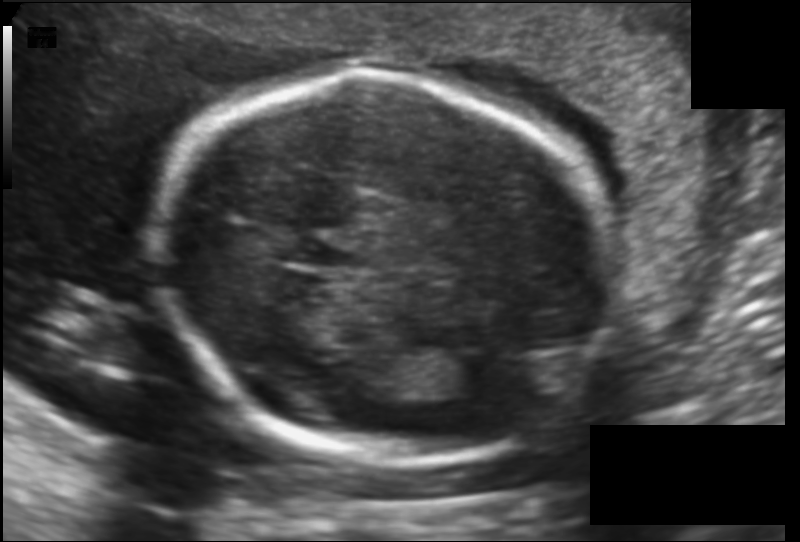
Measure the fetal head circumference shown in this ultrasound image. Image width: 103.7 mm.

Head circumference: 179.9 mm.